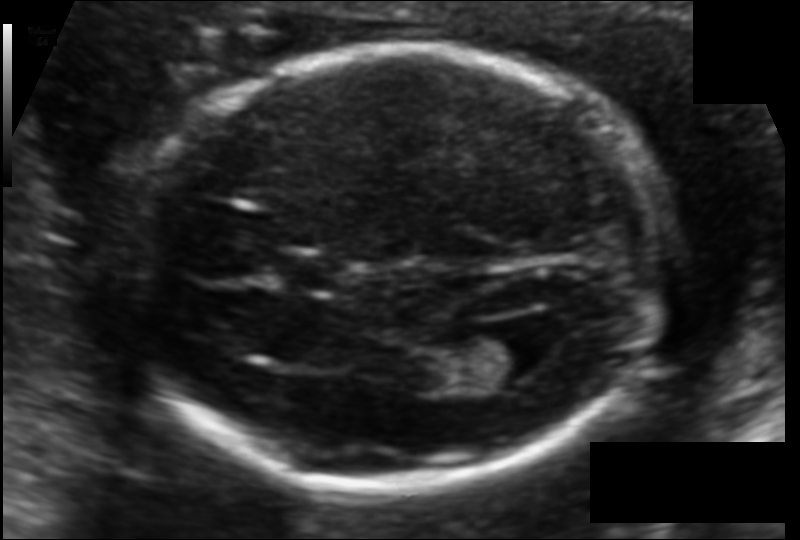
Fetal head ultrasound. Image width: 86.5 mm. Give [x1,y1,x2,y2] bounding boxes for each visible structure among: fetal head, CSP, LV.

Head: [134,50,667,490]
CSP: [276,253,341,292]
Lateral ventricle: [467,320,558,395]